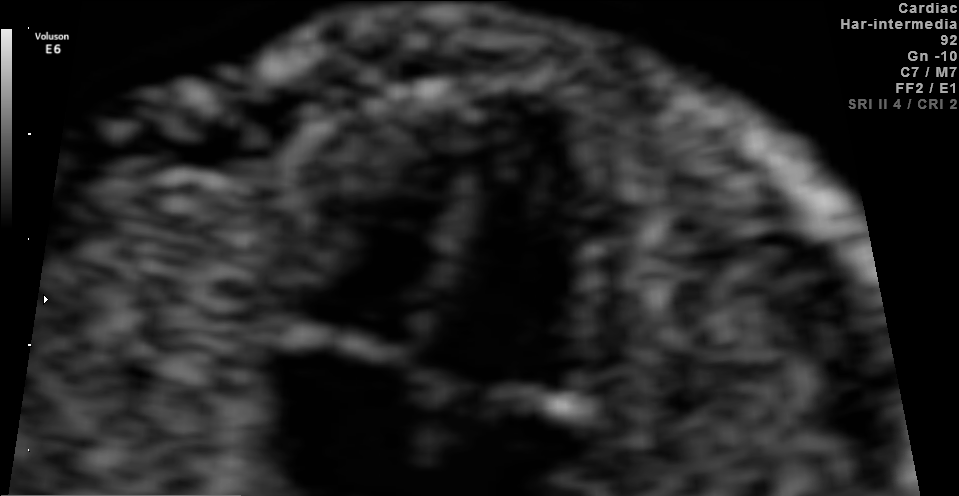
Which standard ultrasound plane is shown: fetal abdomen, fetal brain, fetal femur, fetal thorax, maternal cervix, or other? If it's fetal brain and one of the three standard brain planes (trans-thalamic, trans-cerebellum, trans-ventricular), name which.

Fetal thorax